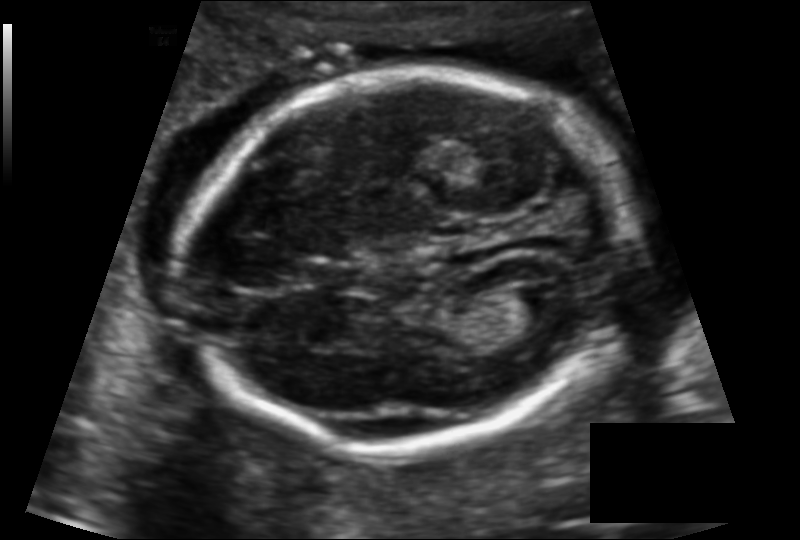
In this fetal head ultrasound, give bounding boxes for the head outline, cavum septum pellucidum (CSP), and lateral ventricle (LV), where visible. Image width: 99.3 mm.

Head: [178,74,634,453]
Lateral ventricle: [505,276,577,332]